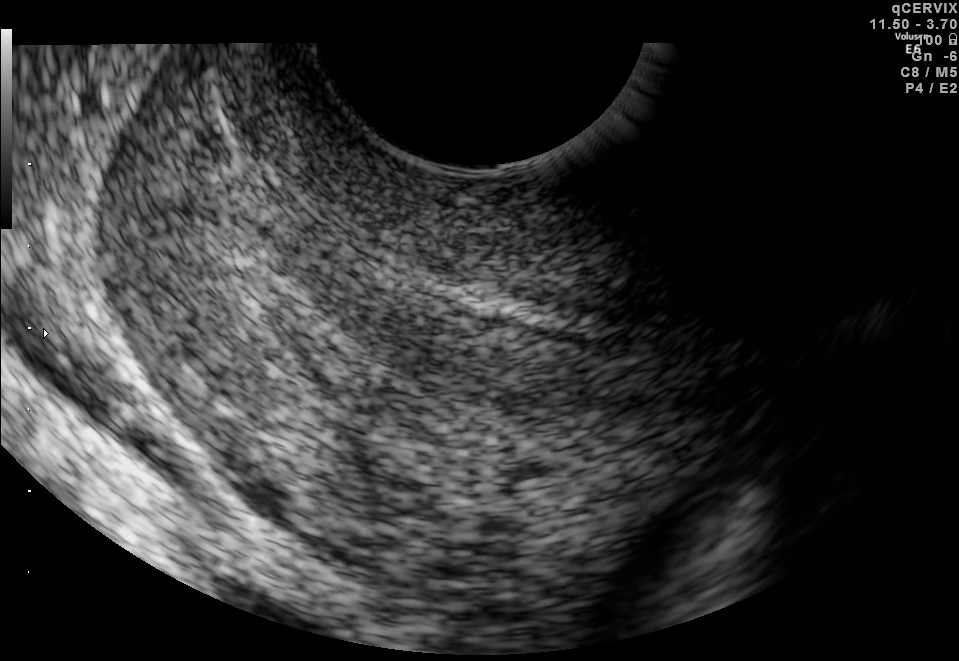
Which standard ultrasound plane is shown: fetal abdomen, fetal brain, fetal femur, fetal thorax, maternal cervix, or other? If it's fetal brain and one of the three standard brain planes (trans-thalamic, trans-cerebellum, trans-ventricular), name which.

Maternal cervix